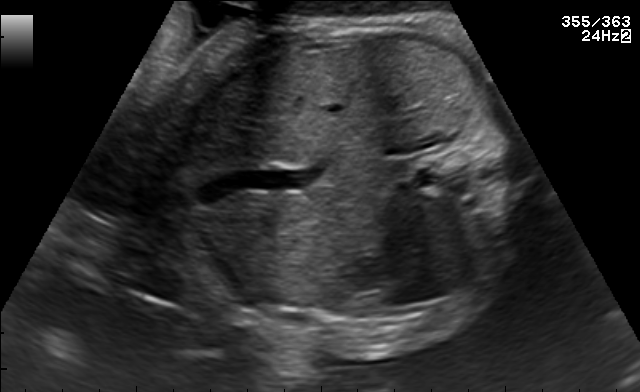
Classify this ultrasound image as one of these — fetal abdomen, fetal brain, fetal femur, fetal thorax, maternal cervix, or other. If it's fetal brain and one of the three standard brain planes (trans-thalamic, trans-cerebellum, trans-ventricular), name which.

Fetal abdomen